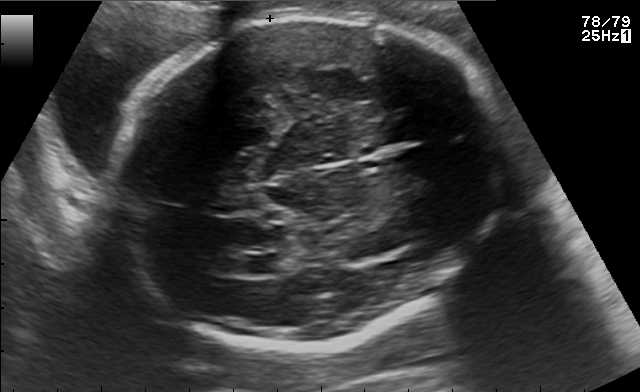
In this fetal brain, trans-ventricular plane, give bounding boxes for the head outline, cavum septum pellucidum (CSP), and lateral ventricle (LV), where visible.

Head: [113,13,518,354]
Lateral ventricle: [233,253,282,274]